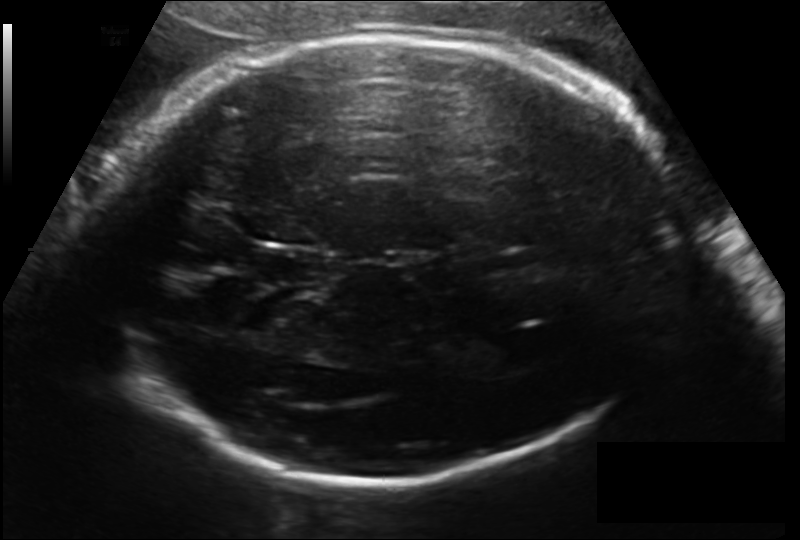
In this fetal head ultrasound, give the bounding box of the lateral ventricle. Image width: 136.7 mm.

[469,328,543,376]